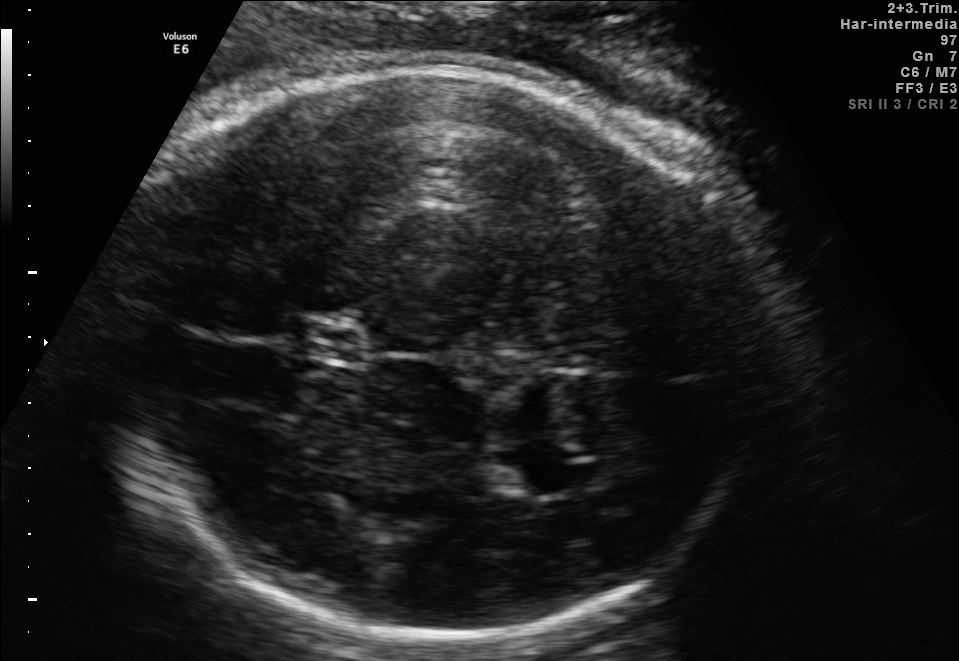
Fetal brain, trans-thalamic plane. Locate the lateral ventricle.

Lateral ventricle: [490,445,568,502]